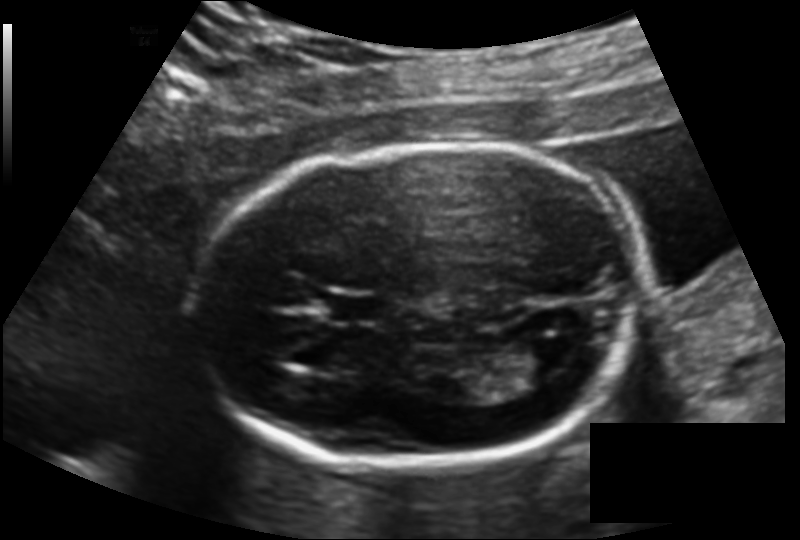
What is the fetal head circumference? Image width is 109.3 mm.

174.9 mm